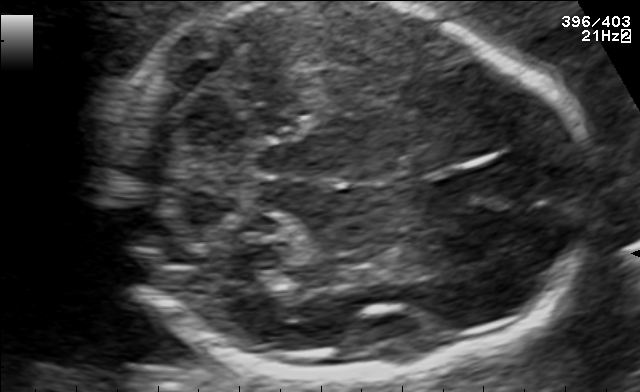
Fetal brain, trans-cerebellum plane. Locate the fetal head.

Head: [101,2,590,378]